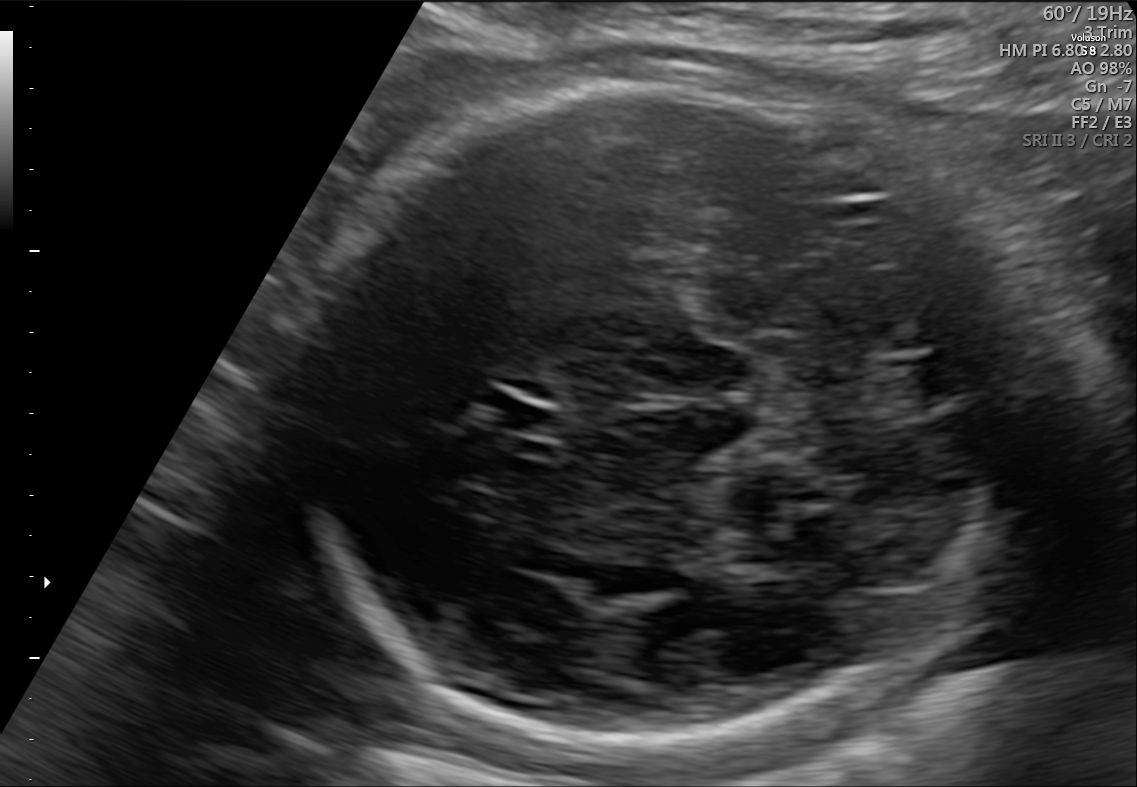
In this fetal brain, trans-cerebellum plane, give the bounding box of the cavum septum pellucidum.

[478,385,562,445]